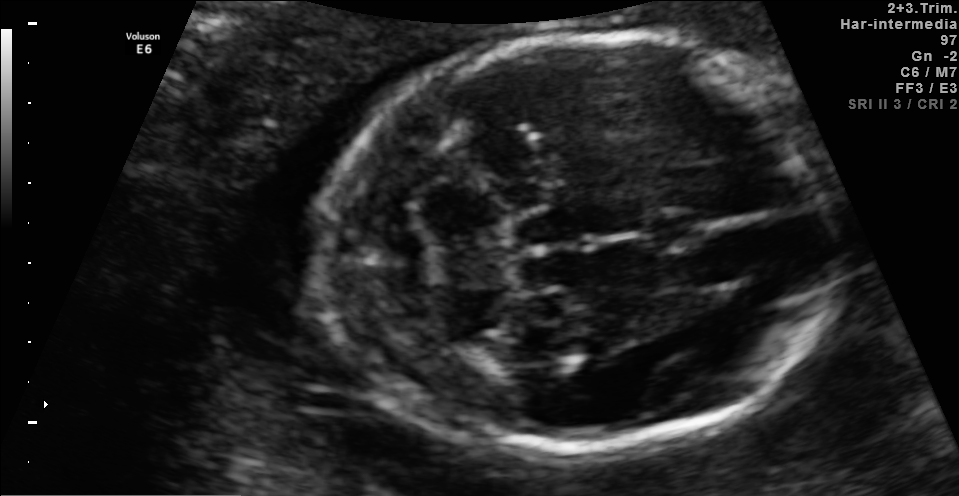
In this fetal brain, trans-cerebellum plane, give bounding boxes for the head outline, cavum septum pellucidum (CSP), and lateral ventricle (LV), where visible.

Head: [316,36,843,448]
CSP: [638,208,710,252]